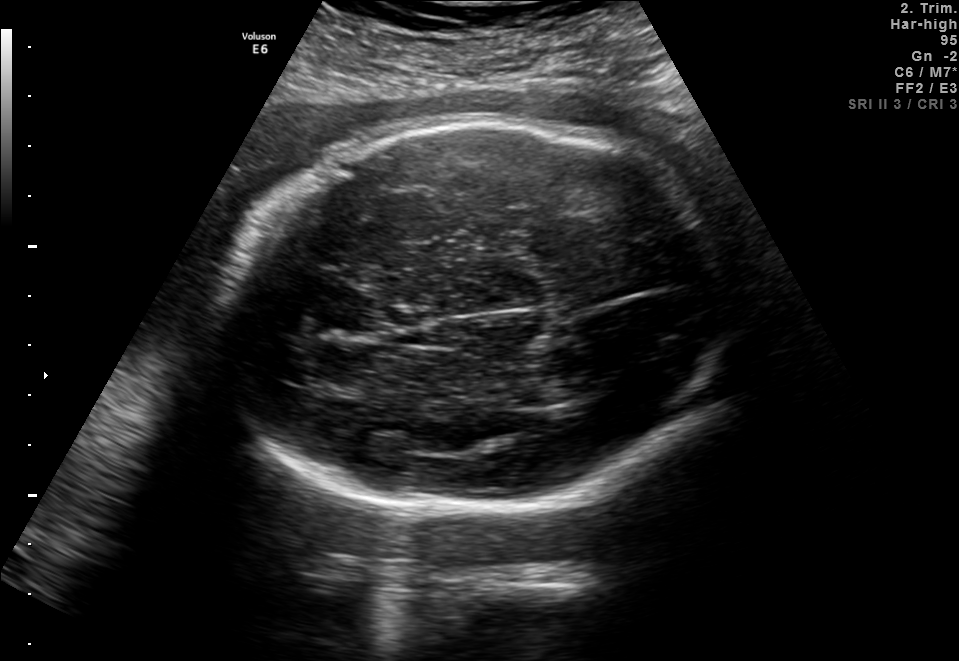
Fetal brain, trans-thalamic plane. Locate the fetal head.

Head: [224,125,743,508]